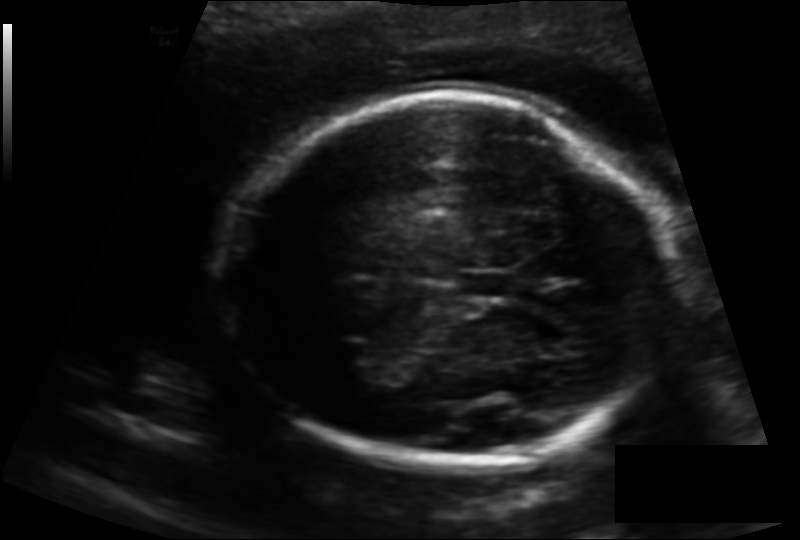
In this fetal head ultrasound, give the bounding box of the fetal head. Image width: 112.7 mm.

[224,95,677,465]